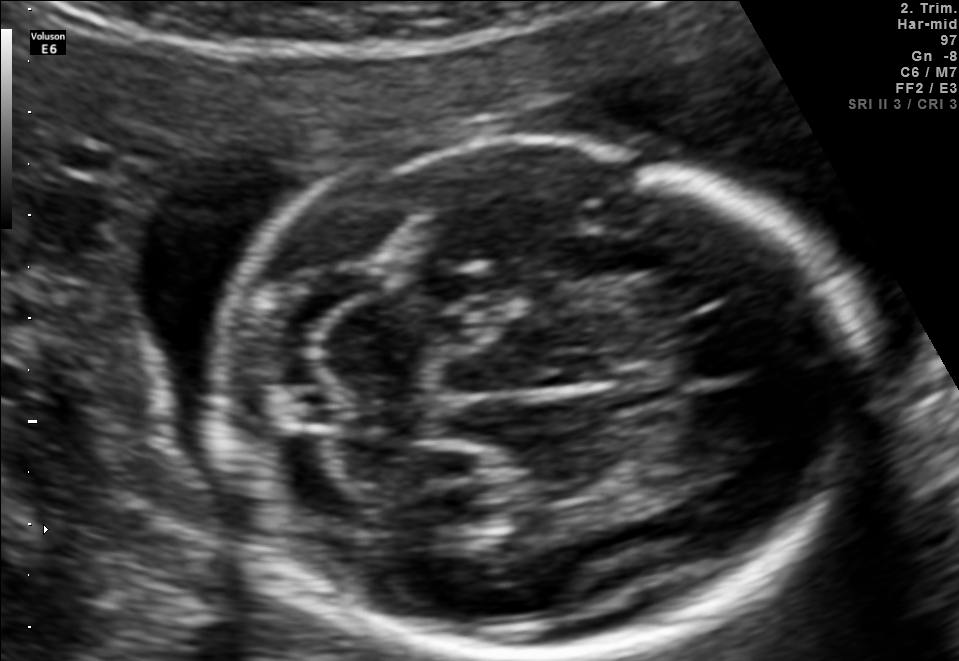
In this fetal brain, trans-cerebellum plane, give the bounding box of the fetal head.

[213,138,850,660]